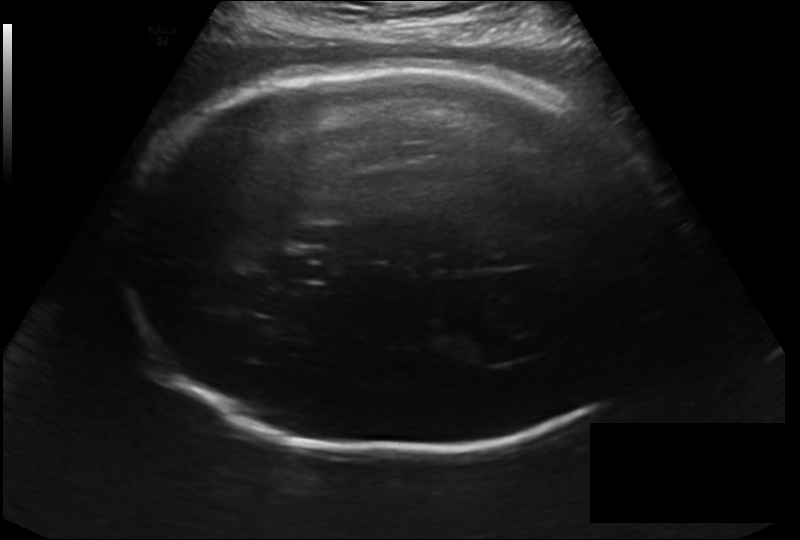
In this fetal head ultrasound, give the bounding box of the cavum septum pellucidum. Image width: 171.6 mm.

[279,247,329,283]